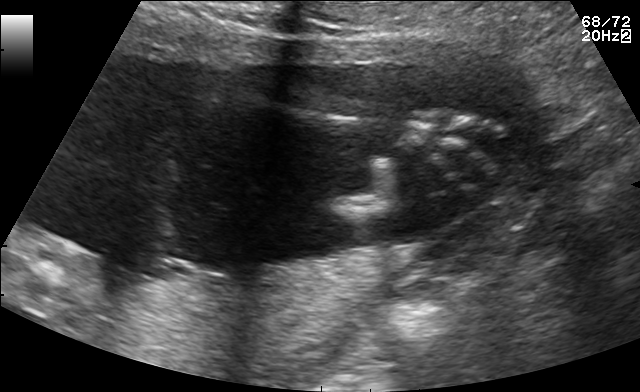
Which standard ultrasound plane is shown: fetal abdomen, fetal brain, fetal femur, fetal thorax, maternal cervix, or other? If it's fetal brain and one of the three standard brain planes (trans-thalamic, trans-cerebellum, trans-ventricular), name which.

Other